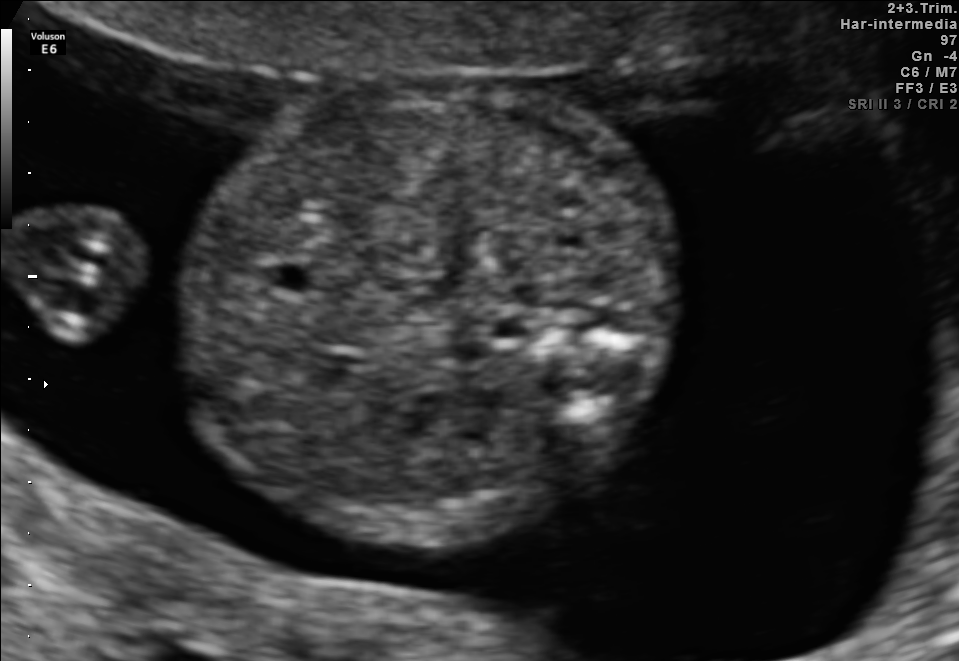
This is a 2D ultrasound frame. Does it show fetal abdomen, fetal brain, fetal femur, fetal thorax, maternal cervix, or other? If it's fetal brain and one of the three standard brain planes (trans-thalamic, trans-cerebellum, trans-ventricular), name which.

Fetal abdomen